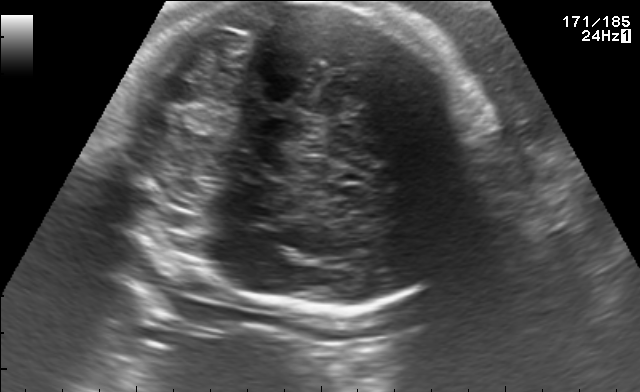
Fetal brain, trans-cerebellum plane. Give [x1,y1,x2,y2] bounding boxes for each visible structure among: fetal head, CSP, LV.

Head: [115,2,500,312]